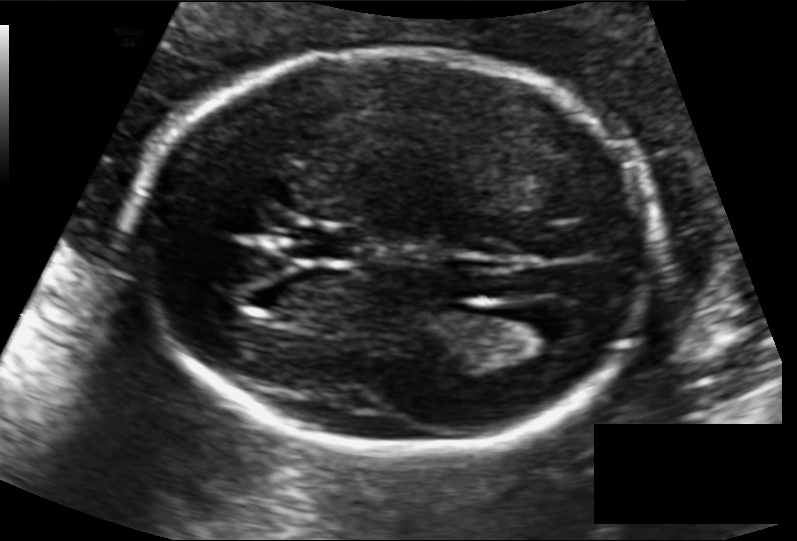
In this fetal head ultrasound, give the bounding box of the fetal head. Image width: 94.0 mm.

[124,49,653,458]